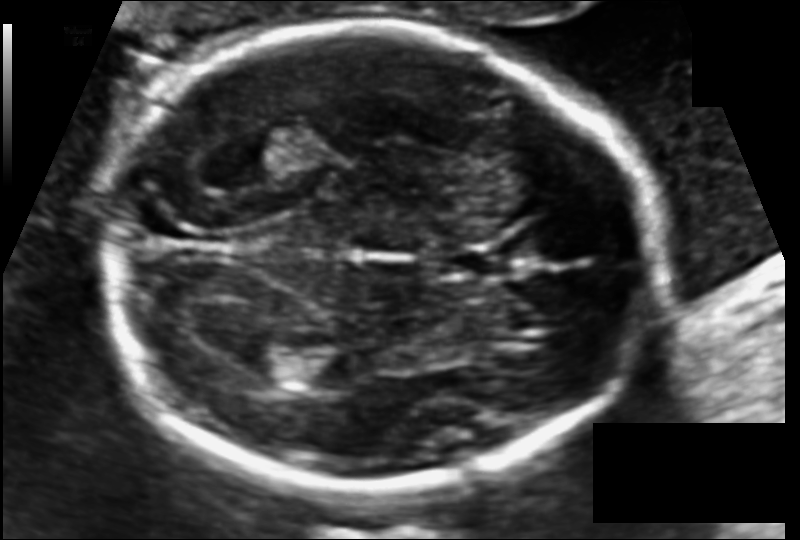
In this fetal head ultrasound, give the bounding box of the fetal head. Image width: 87.7 mm.

[104,25,652,490]